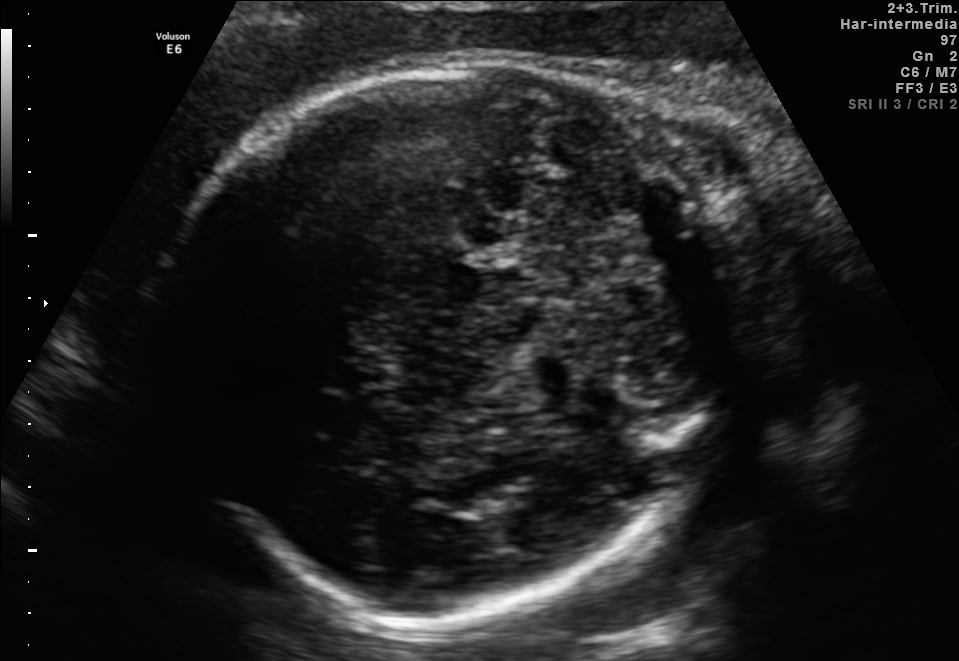
Fetal brain, trans-thalamic plane. Locate the fetal head.

Head: [162,61,771,618]